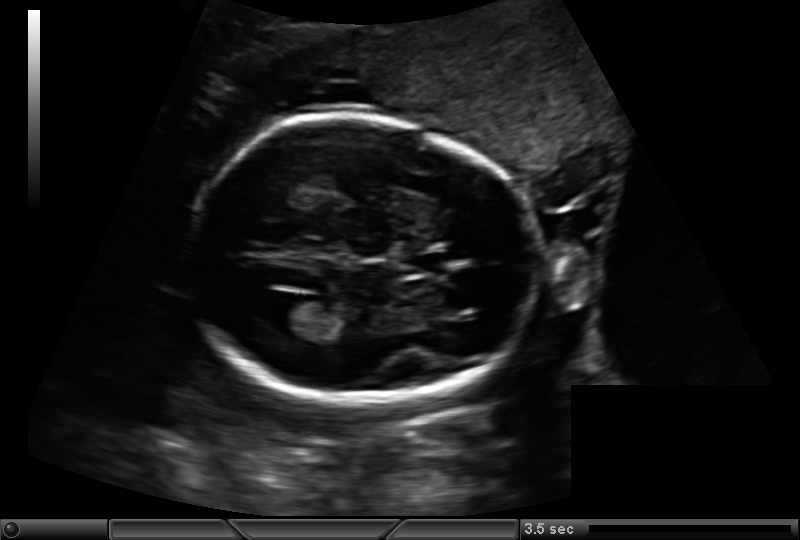
Measure the fetal head circumference shown in this ultrasound image. Image width: 126.8 mm.

Head circumference: 163.1 mm.